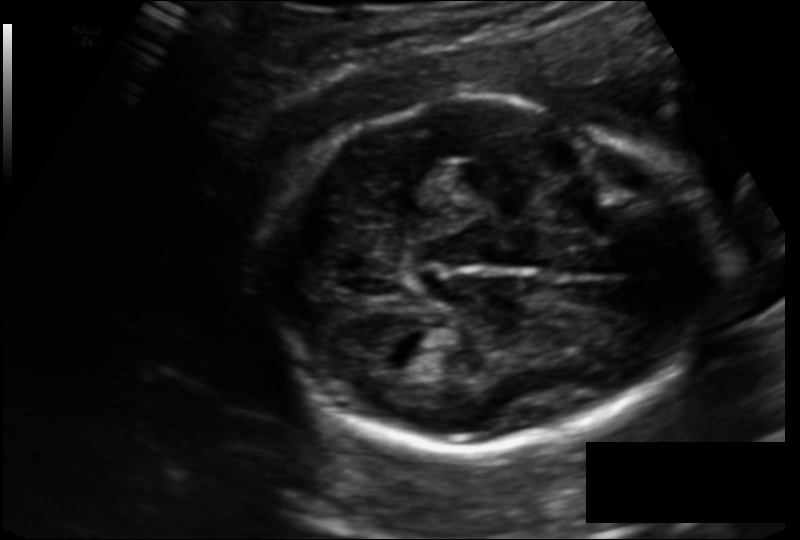
Estimate the fetal head circumference from this 2D ultrasound. Image width: 107.7 mm.

Head circumference: 180.0 mm.